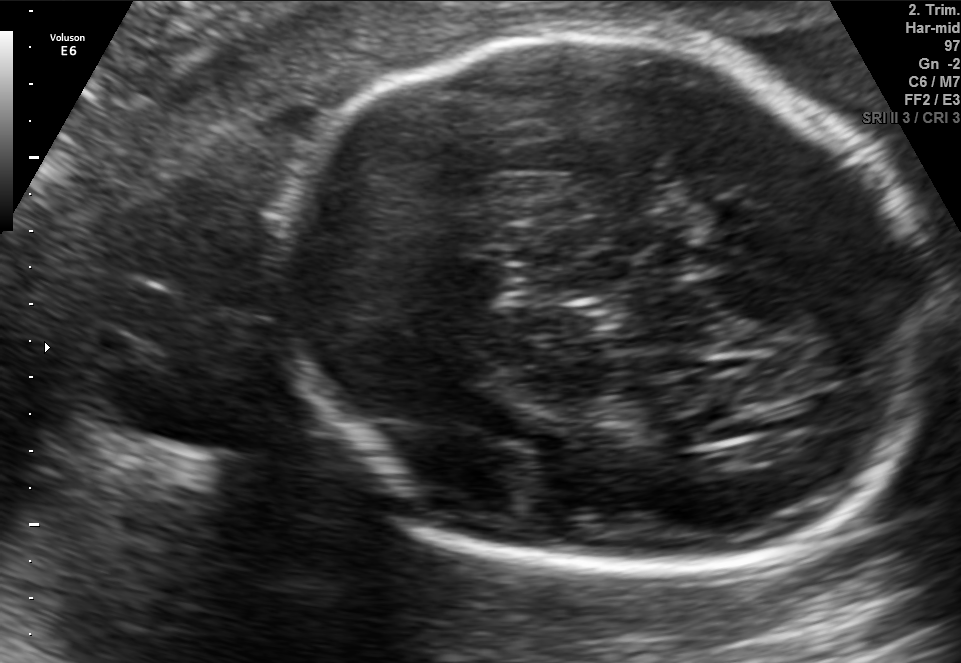
In this fetal brain, trans-thalamic plane, give bounding boxes for the head outline, cavum septum pellucidum (CSP), and lateral ventricle (LV), where visible.

Head: [280,34,934,581]